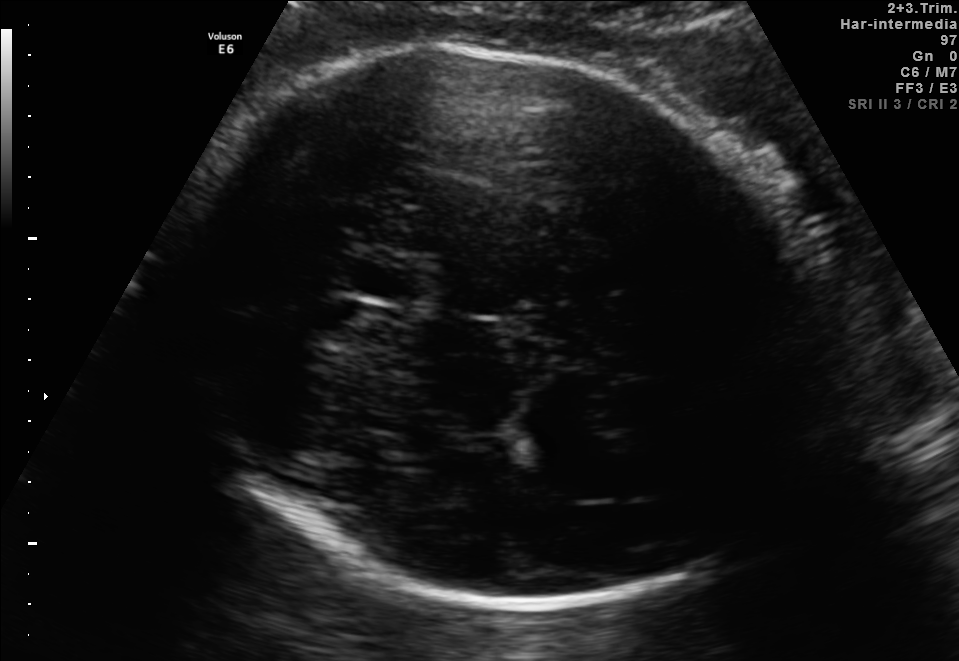
In this fetal brain, trans-thalamic plane, give the bounding box of the fetal head.

[179,46,818,609]